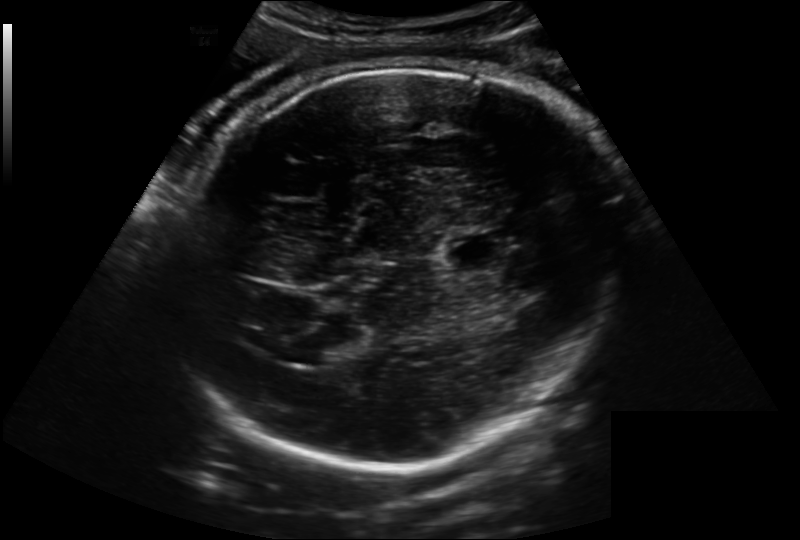
Estimate the fetal head circumference from this 2D ultrasound.

Head circumference: 306.9 mm (image width 177.3 mm).